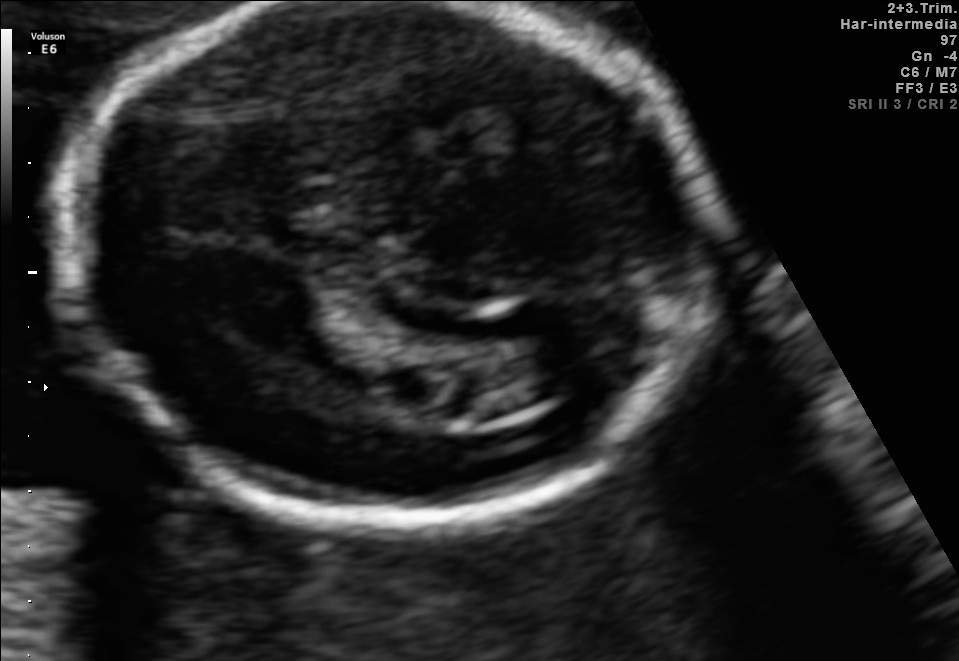
In this fetal brain, trans-ventricular plane, give the bounding box of the fetal head.

[47,3,736,542]